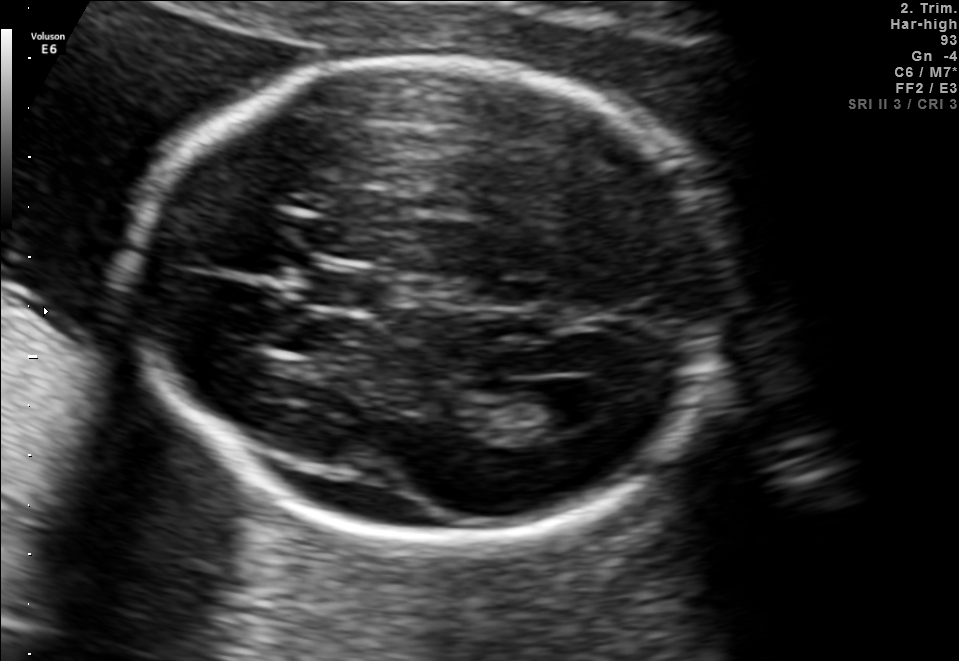
In this fetal brain, trans-ventricular plane, give the bounding box of the fetal head.

[122,50,739,553]